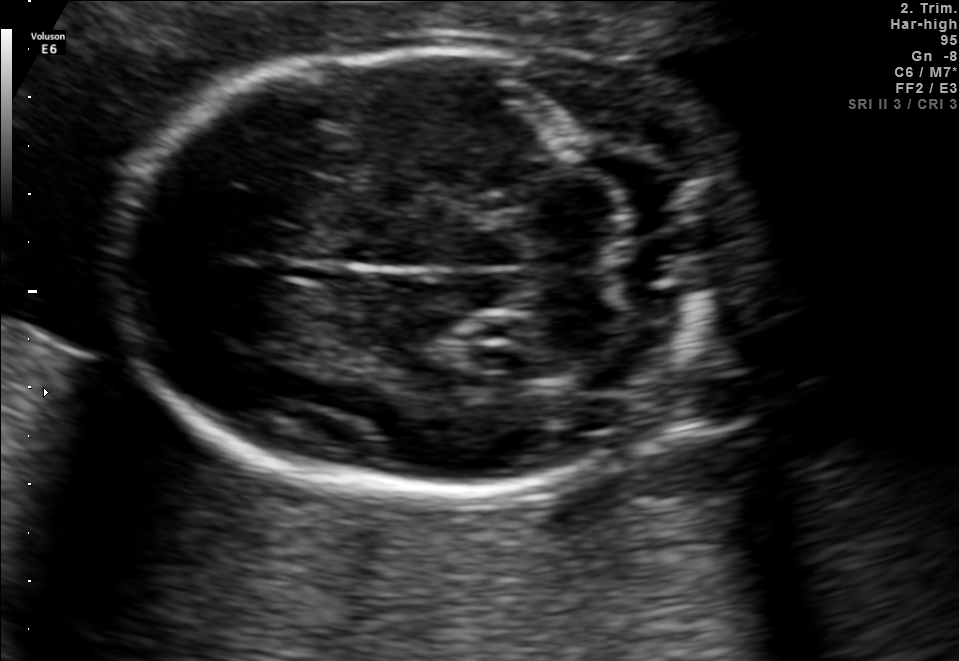
In this fetal brain, trans-cerebellum plane, give bounding boxes for the head outline, cavum septum pellucidum (CSP), and lateral ventricle (LV), where visible.

Head: [111,50,752,491]